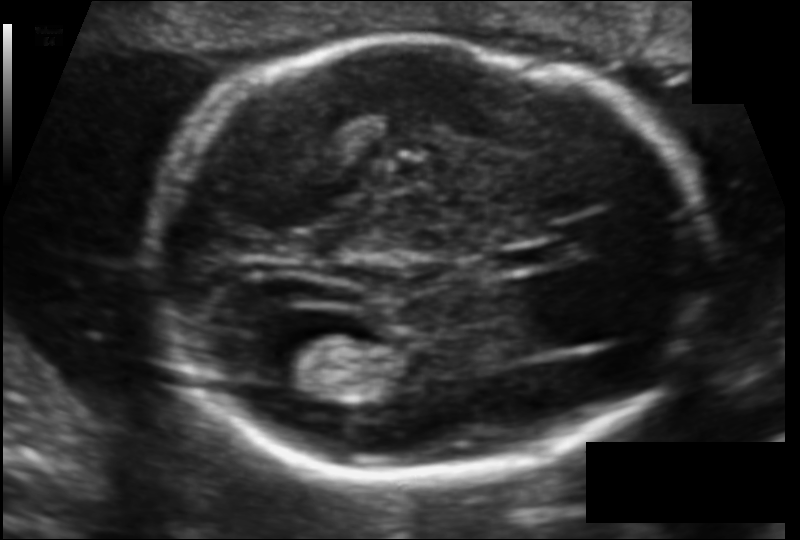
In this fetal head ultrasound, give the bounding box of the fetal head. Image width: 84.9 mm.

[155,38,703,475]